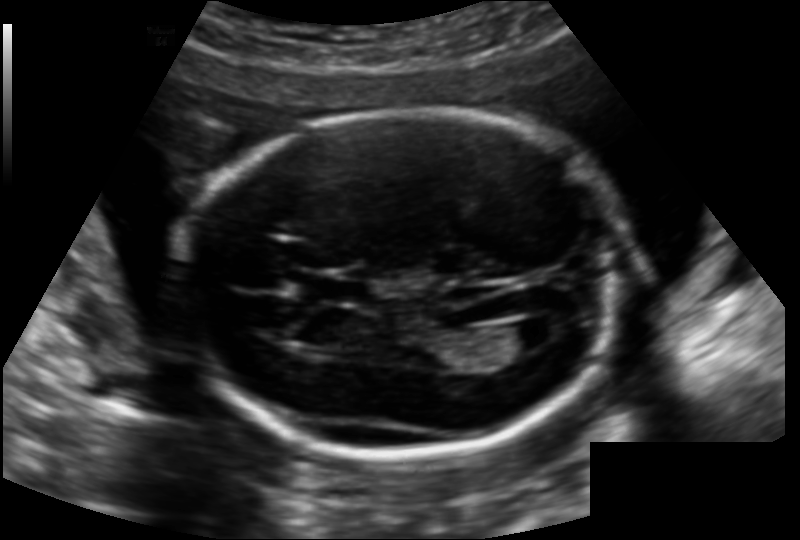
In this fetal head ultrasound, give the bounding box of the cavum septum pellucidum. Image width: 113.4 mm.

[302,274,368,305]